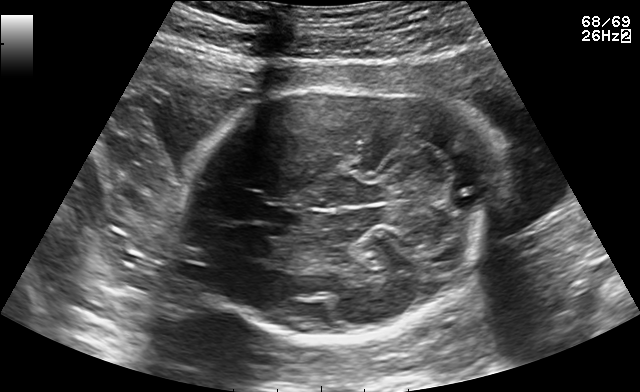
Fetal brain, trans-cerebellum plane. Where is the fetal head?

Head bounding box: [177,78,507,337]